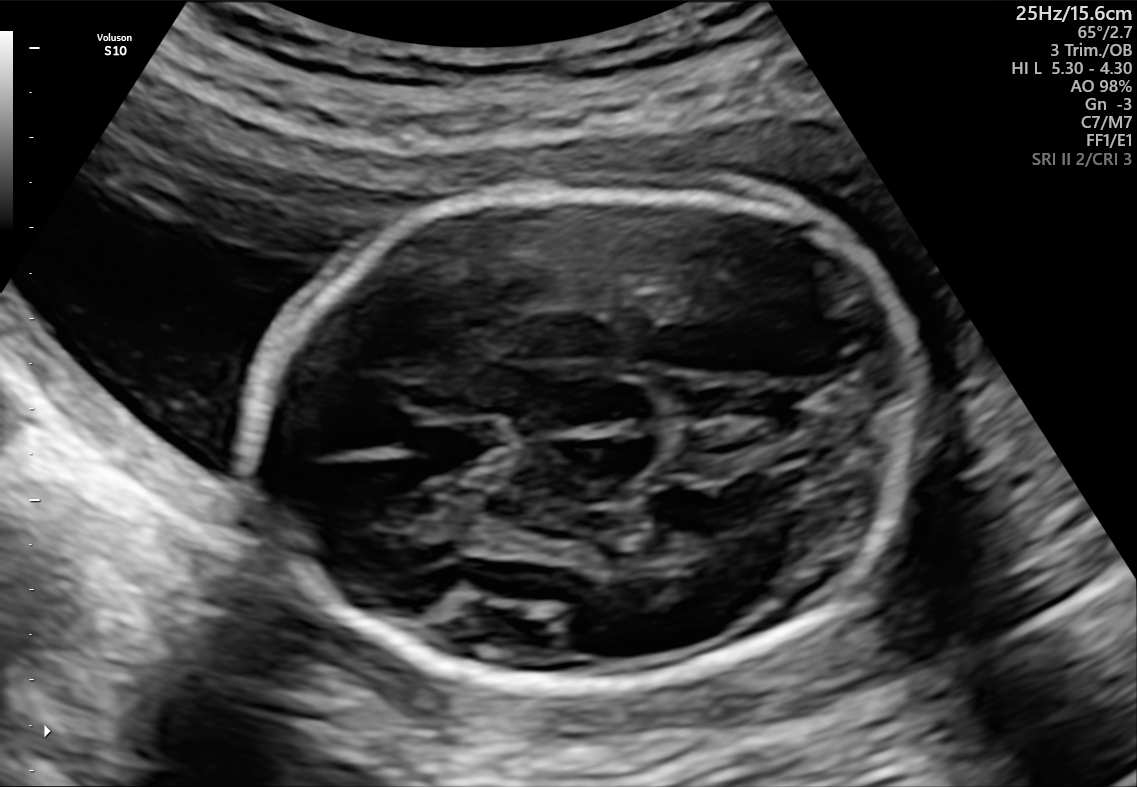
Fetal brain, trans-thalamic plane. Locate the fetal head and, if visible, the cavum septum pellucidum (CSP) and lateral ventricle (LV). Give bounding boxes as [x1,y1,x2,y2].

Head: [247,182,924,693]
CSP: [416,414,512,476]